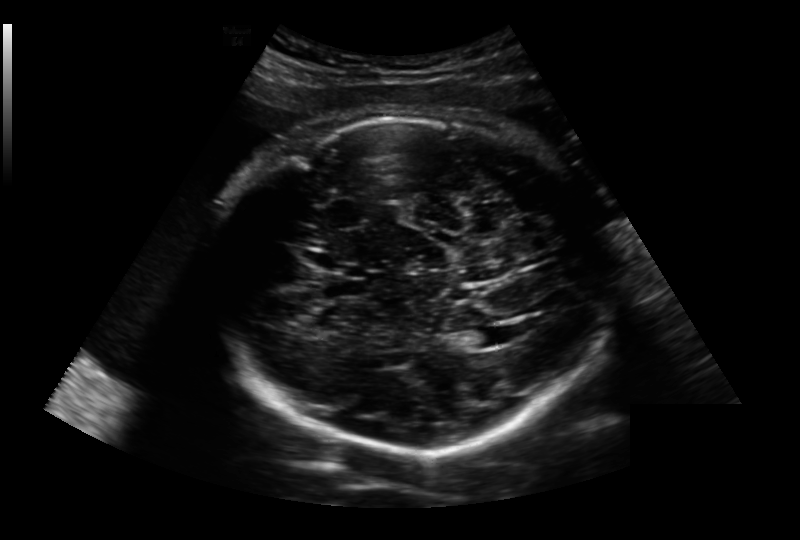
In this fetal head ultrasound, give bounding boxes for the head outline, cavum septum pellucidum (CSP), and lateral ventricle (LV), where visible. Image width: 188.7 mm.

Head: [208,115,609,454]
CSP: [320,277,372,300]
Lateral ventricle: [461,324,509,351]